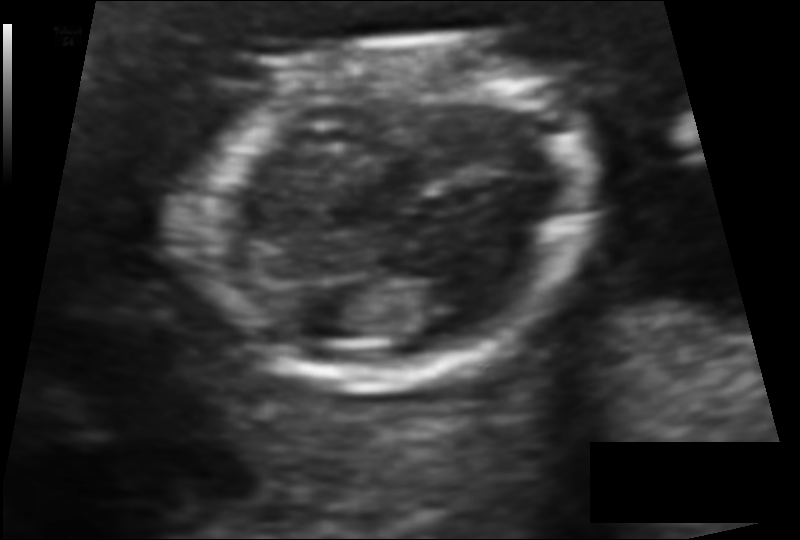
Measure the fetal head circumference shown in this ultrasound image. Image width: 72.9 mm.

Head circumference: 108.2 mm.